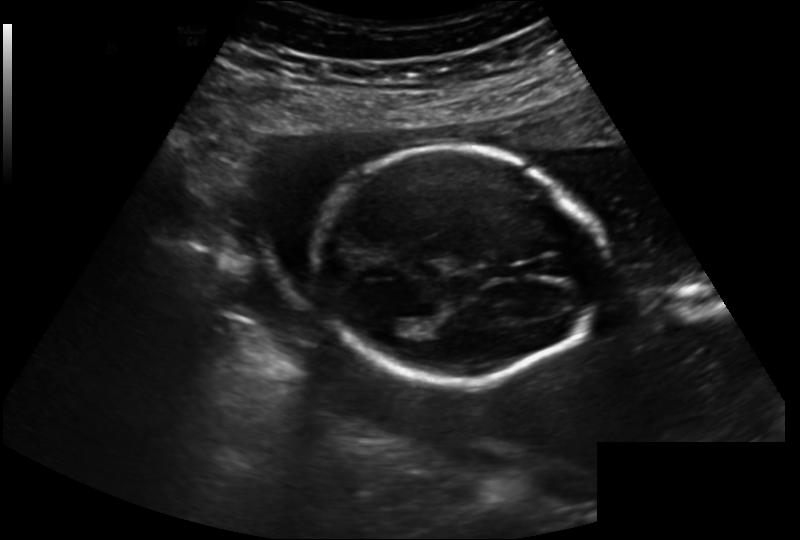
Fetal head ultrasound. Image width: 161.6 mm. Locate the fetal head and, if visible, the cavum septum pellucidum (CSP) and lateral ventricle (LV). Give bounding boxes as [x1,y1,x2,y2].

Head: [312,146,601,382]